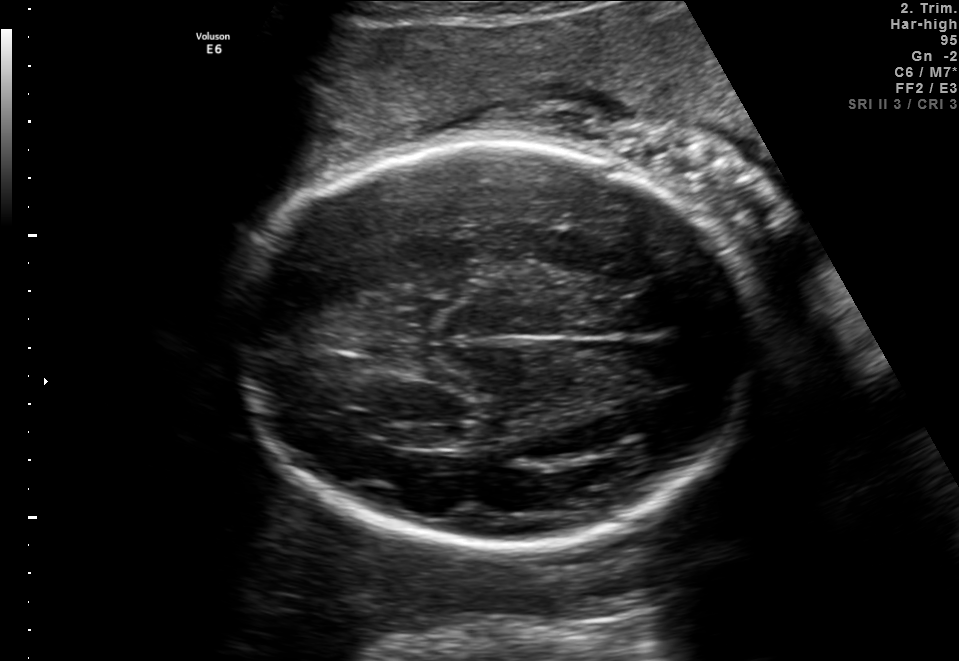
Fetal brain, trans-thalamic plane. Where is the lateral ventricle?

Lateral ventricle bounding box: [384,425,468,448]